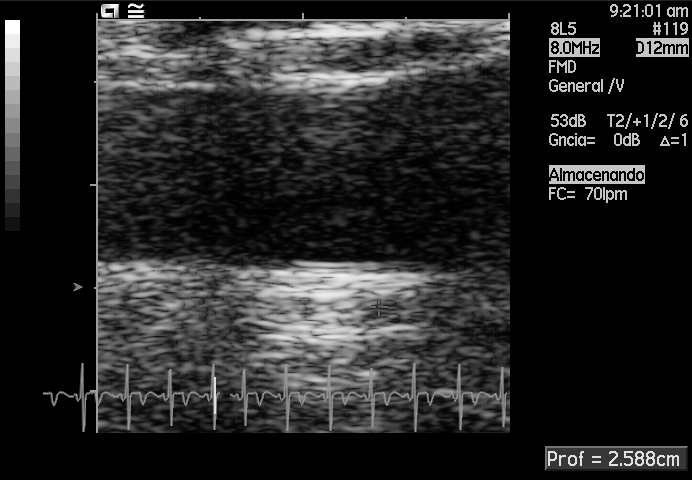
Which standard ultrasound plane is shown: fetal abdomen, fetal brain, fetal femur, fetal thorax, maternal cervix, or other? If it's fetal brain and one of the three standard brain planes (trans-thalamic, trans-cerebellum, trans-ventricular), name which.

Other